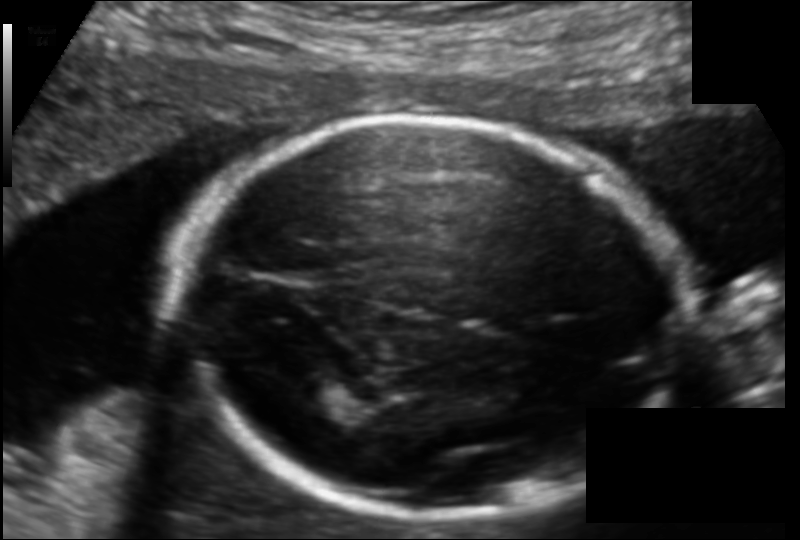
Measure the fetal head circumference shown in this ultrasound image. Image width: 96.3 mm.

Head circumference: 172.9 mm.